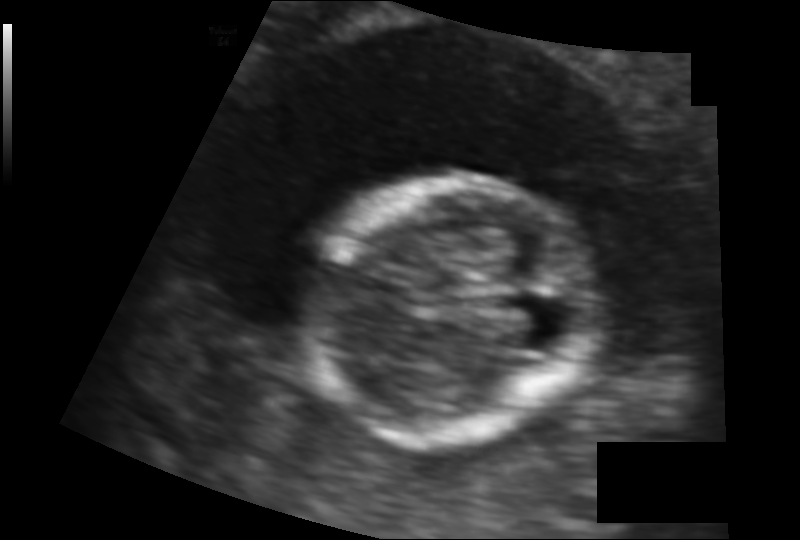
Fetal head ultrasound. Image width: 82.1 mm. Locate the fetal head and, if visible, the cavum septum pellucidum (CSP) and lateral ventricle (LV). Give bounding boxes as [x1,y1,x2,y2].

Head: [301,179,601,448]